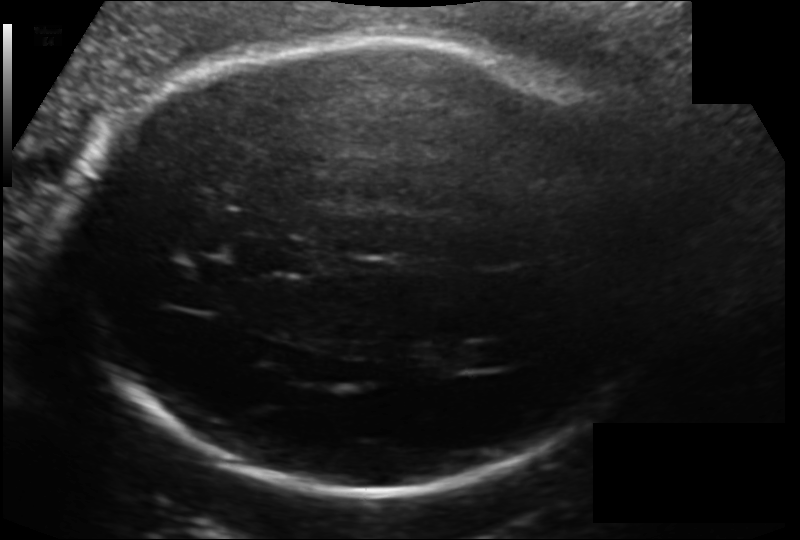
Fetal head ultrasound. Image width: 123.2 mm. Give [x1,y1,x2,y2] bounding boxes for each visible structure among: fetal head, CSP, LV.

Head: [72,38,657,493]
CSP: [255,233,320,279]
Lateral ventricle: [459,342,514,370]